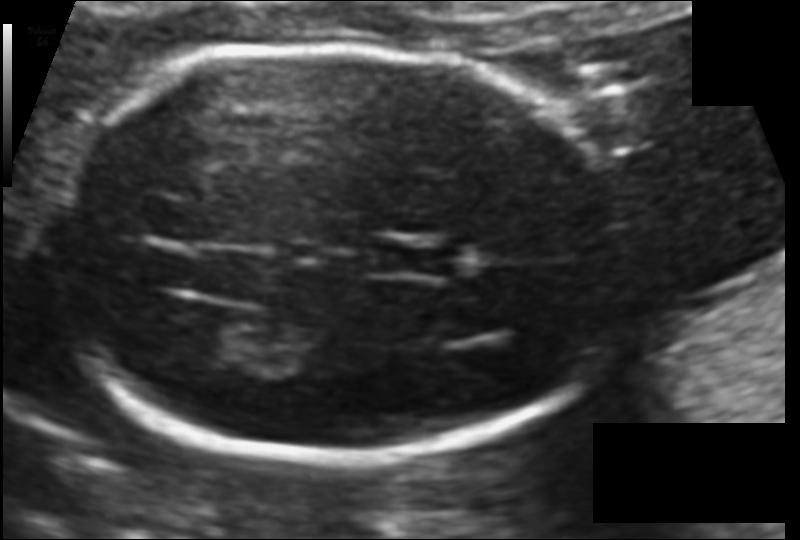
In this fetal head ultrasound, give the bounding box of the fetal head. Image width: 78.8 mm.

[52,43,625,459]